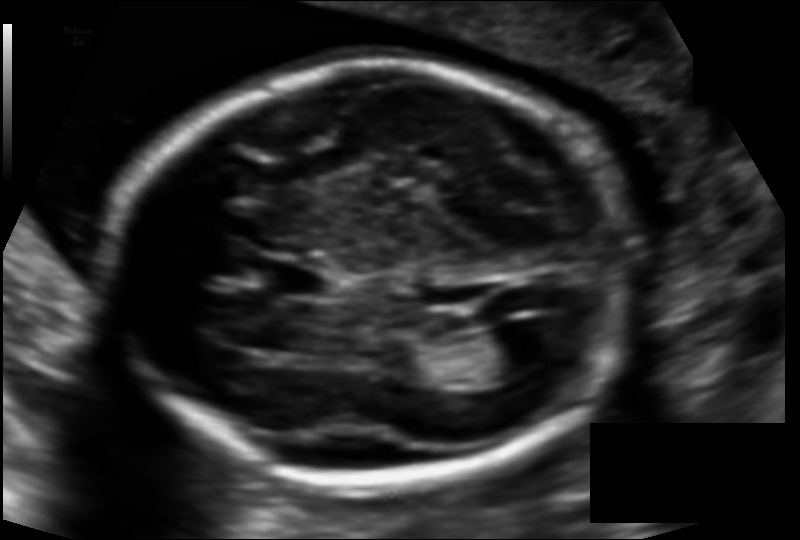
In this fetal head ultrasound, give the bounding box of the cavum septum pellucidum. Image width: 96.7 mm.

[259,256,330,300]